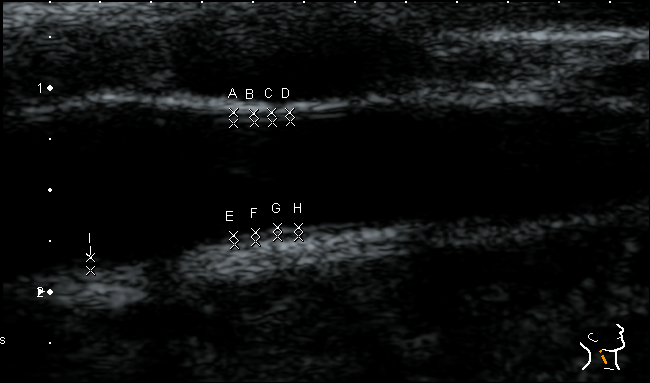
Identify the standard plane in this ultrasound image: fetal abdomen, fetal brain, fetal femur, fetal thorax, maternal cervix, or other. If it's fetal brain and one of the three standard brain planes (trans-thalamic, trans-cerebellum, trans-ventricular), name which.

Other